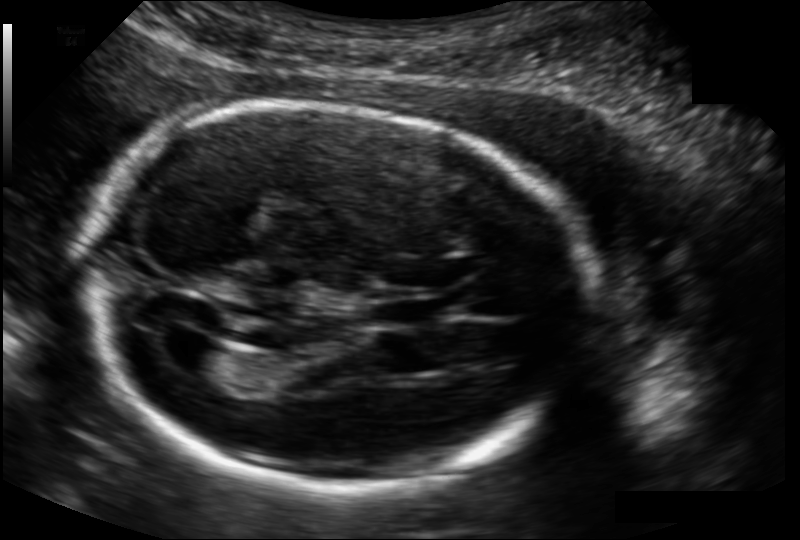
What is the fetal head circumference? Image width is 107.6 mm.

192.3 mm